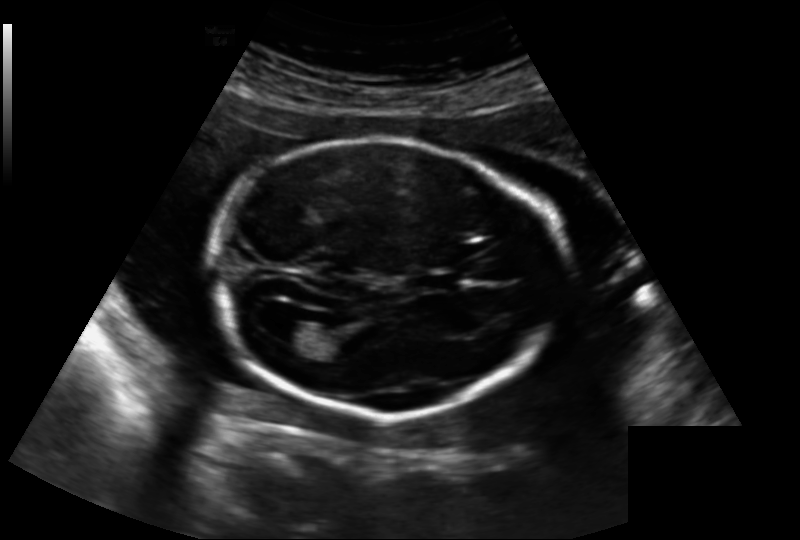
Fetal head ultrasound. Image width: 150.3 mm. Locate the cavum septum pellucidum.

CSP: [418,271,460,291]